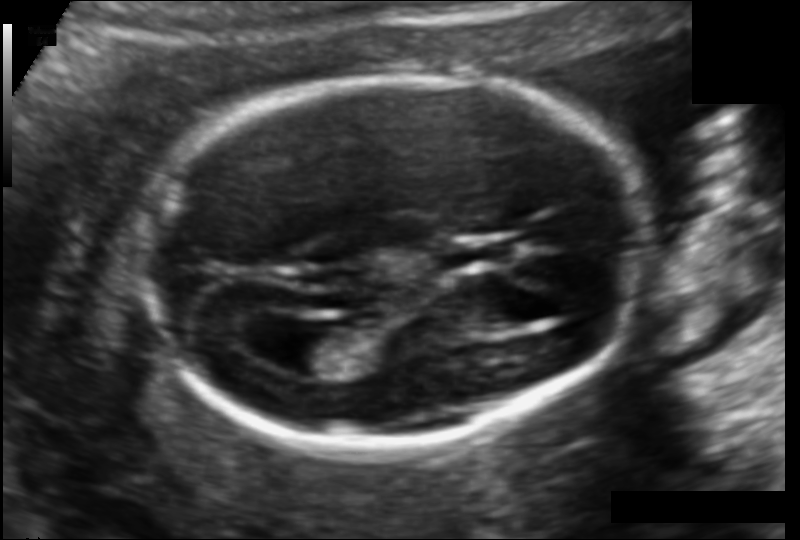
Fetal head ultrasound. Image width: 91.5 mm. Where is the cavum septum pellucidum?

CSP bounding box: [443,234,512,272]